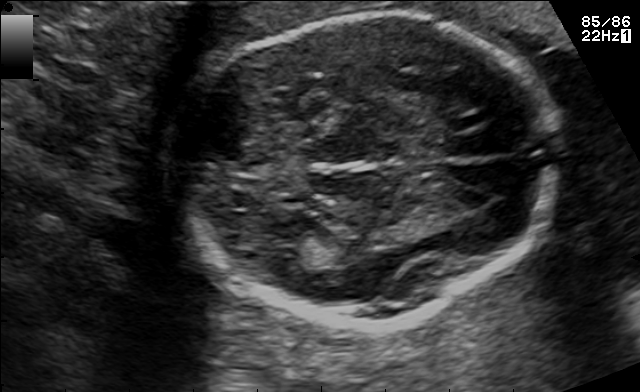
In this fetal brain, trans-thalamic plane, give bounding boxes for the head outline, cavum septum pellucidum (CSP), and lateral ventricle (LV), where visible.

Head: [176,12,562,327]